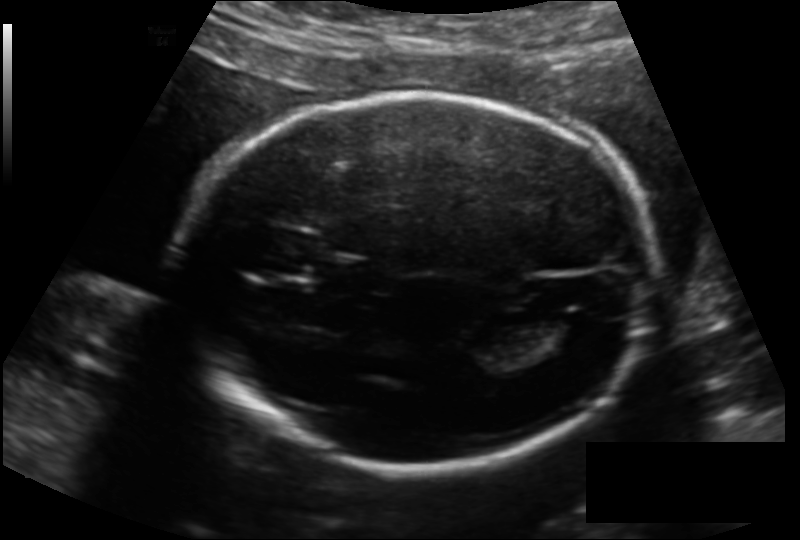
Fetal head ultrasound. Image width: 120.8 mm. Where is the lateral ventricle?

Lateral ventricle bounding box: [534,306,600,354]